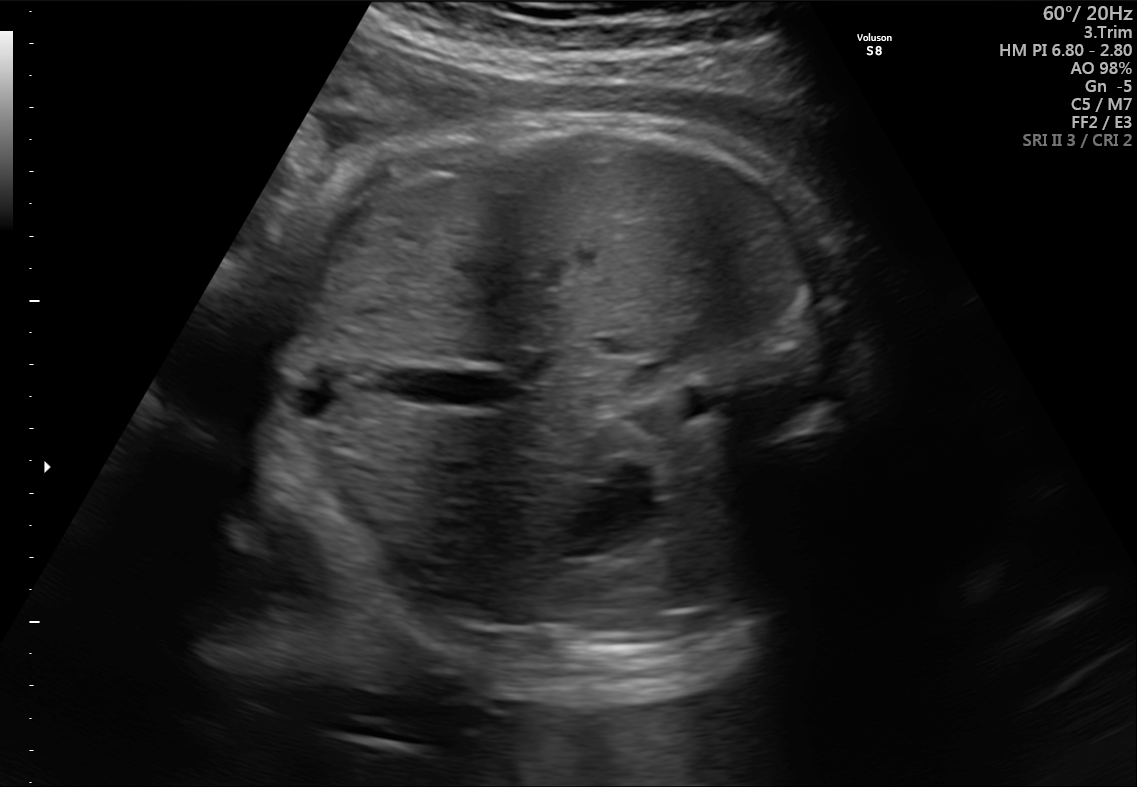
Which standard ultrasound plane is shown: fetal abdomen, fetal brain, fetal femur, fetal thorax, maternal cervix, or other? If it's fetal brain and one of the three standard brain planes (trans-thalamic, trans-cerebellum, trans-ventricular), name which.

Other